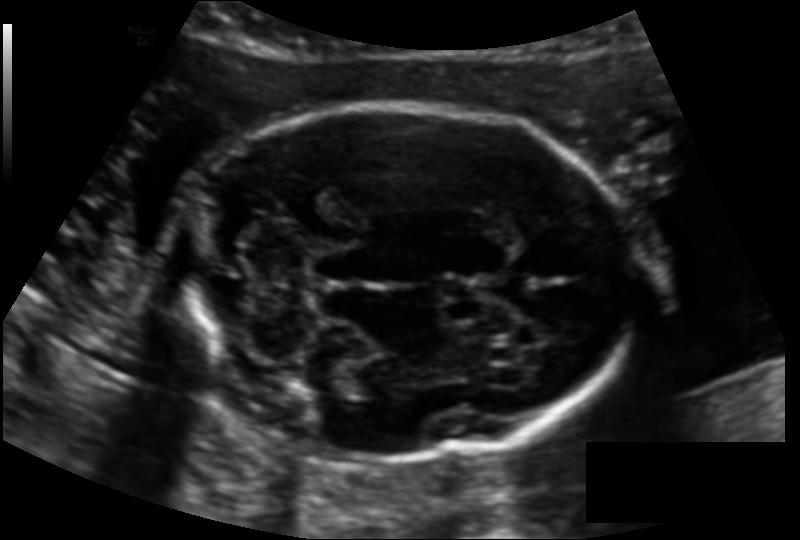
Estimate the fetal head circumference from this 2D ultrasound. Image width: 102.3 mm.

Head circumference: 170.5 mm.